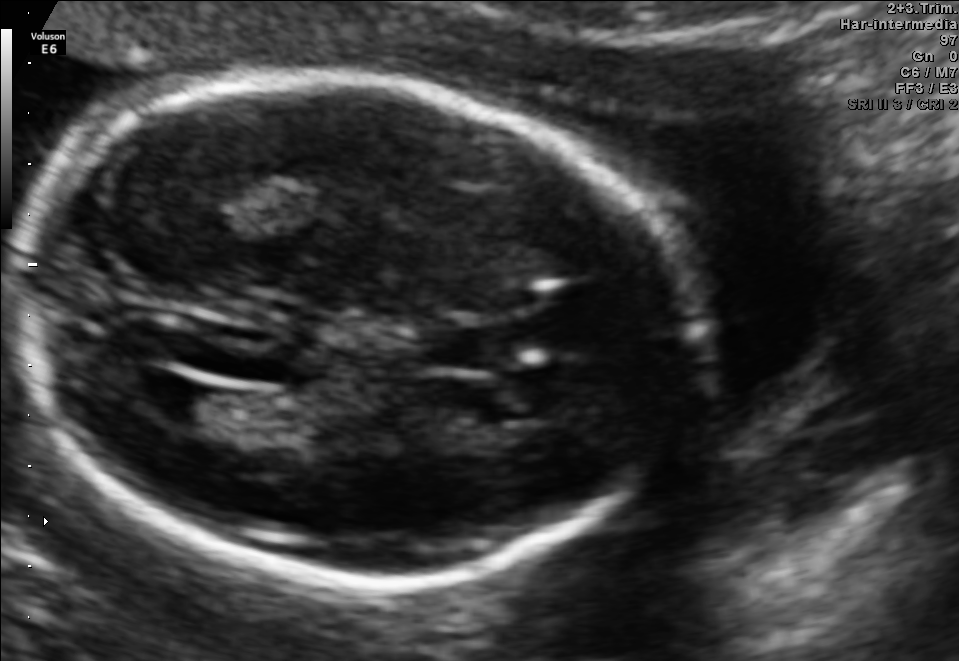
Fetal brain, trans-ventricular plane. Locate the fetal head.

Head: [10,65,719,596]